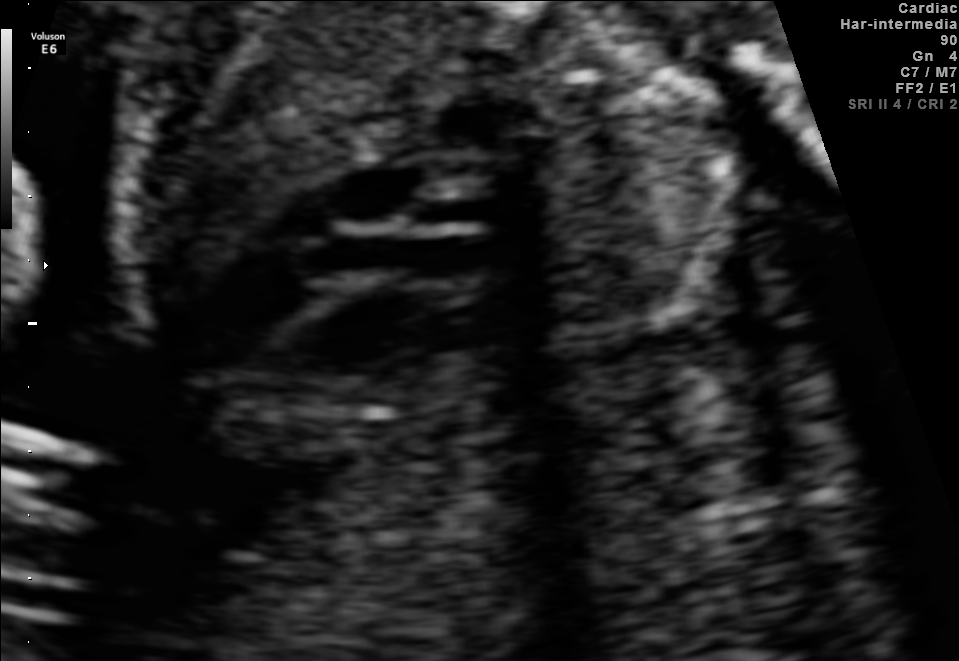
Which standard ultrasound plane is shown: fetal abdomen, fetal brain, fetal femur, fetal thorax, maternal cervix, or other? If it's fetal brain and one of the three standard brain planes (trans-thalamic, trans-cerebellum, trans-ventricular), name which.

Other